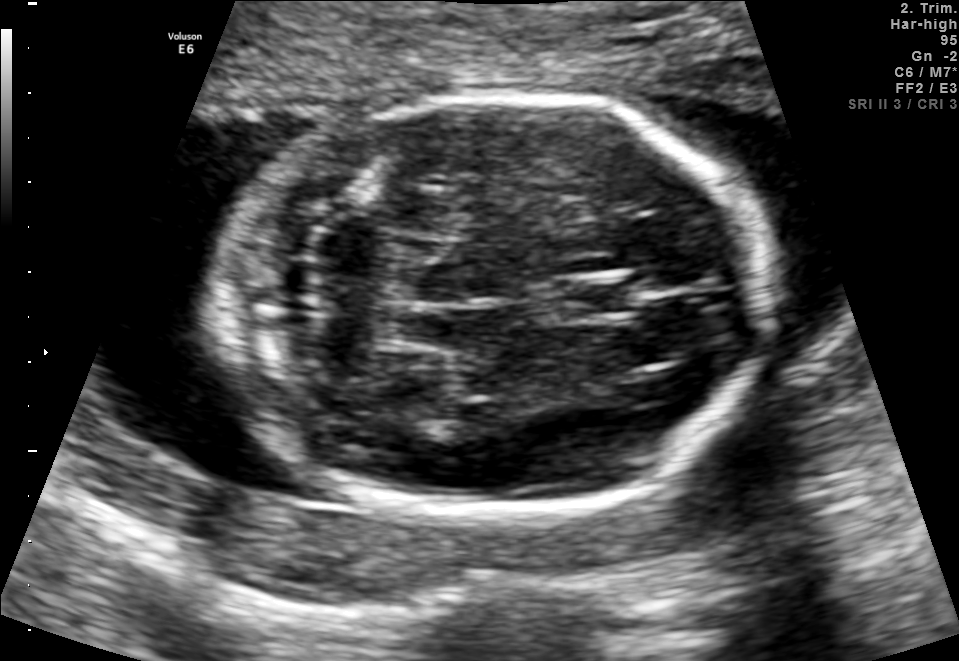
Fetal brain, trans-cerebellum plane. Locate the fetal head.

Head: [210,95,773,518]